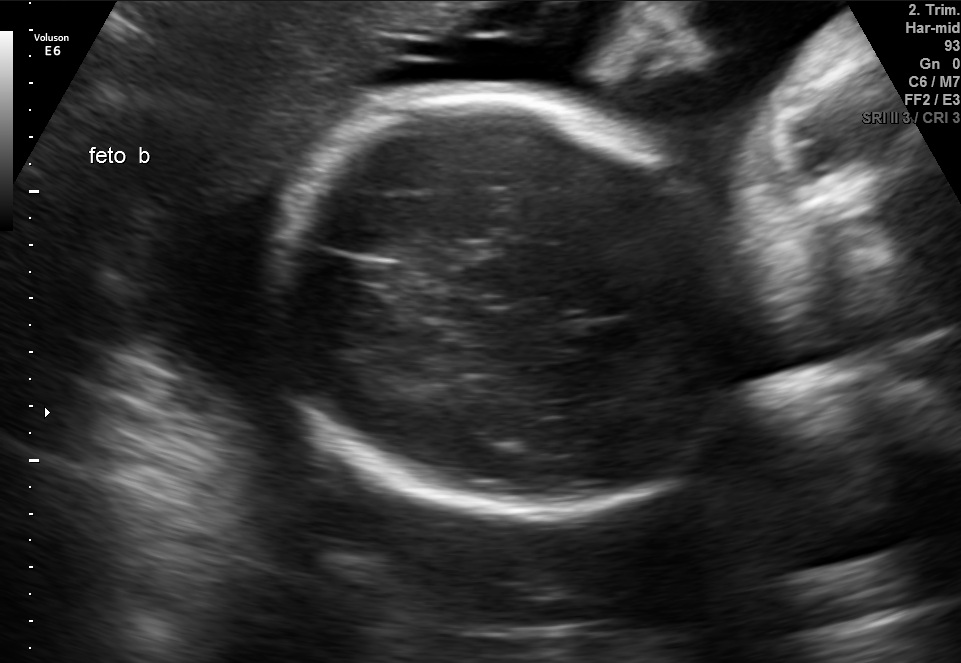
Fetal brain, trans-thalamic plane. Give [x1,y1,x2,y2] bounding boxes for each visible structure among: fetal head, CSP, LV.

Head: [272,95,752,520]